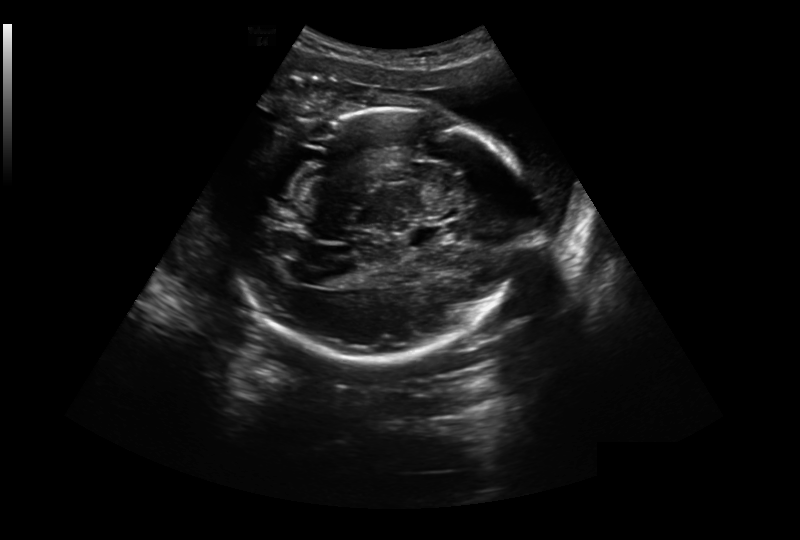
Fetal head ultrasound. Image width: 243.0 mm. Where is the fetal head?

Head bounding box: [236,108,529,364]